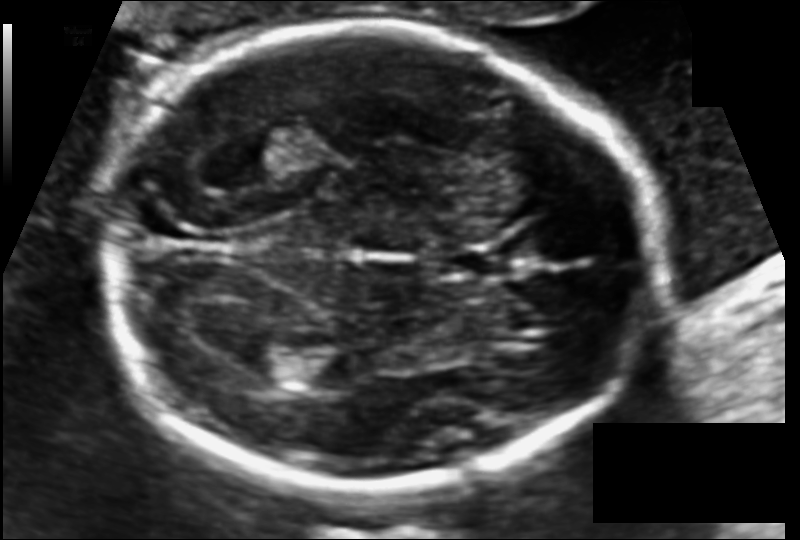
Estimate the fetal head circumference from this 2D ultrasound. Image width: 87.7 mm.

Head circumference: 179.6 mm.